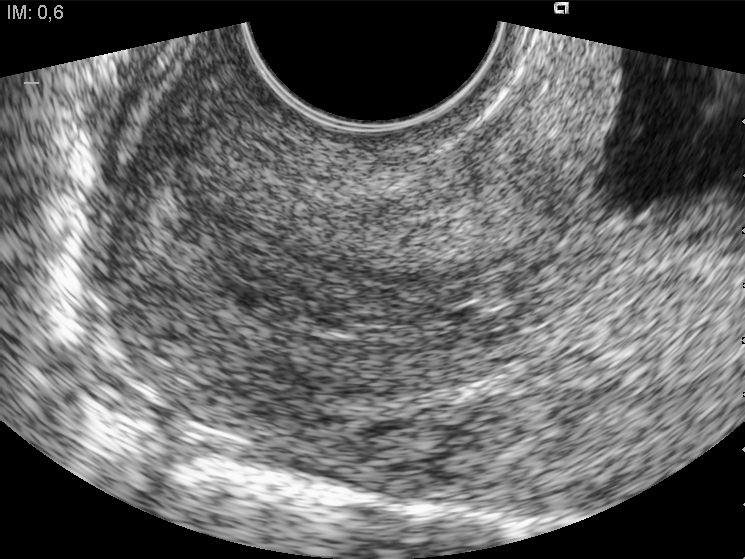
Which standard ultrasound plane is shown: fetal abdomen, fetal brain, fetal femur, fetal thorax, maternal cervix, or other? If it's fetal brain and one of the three standard brain planes (trans-thalamic, trans-cerebellum, trans-ventricular), name which.

Maternal cervix